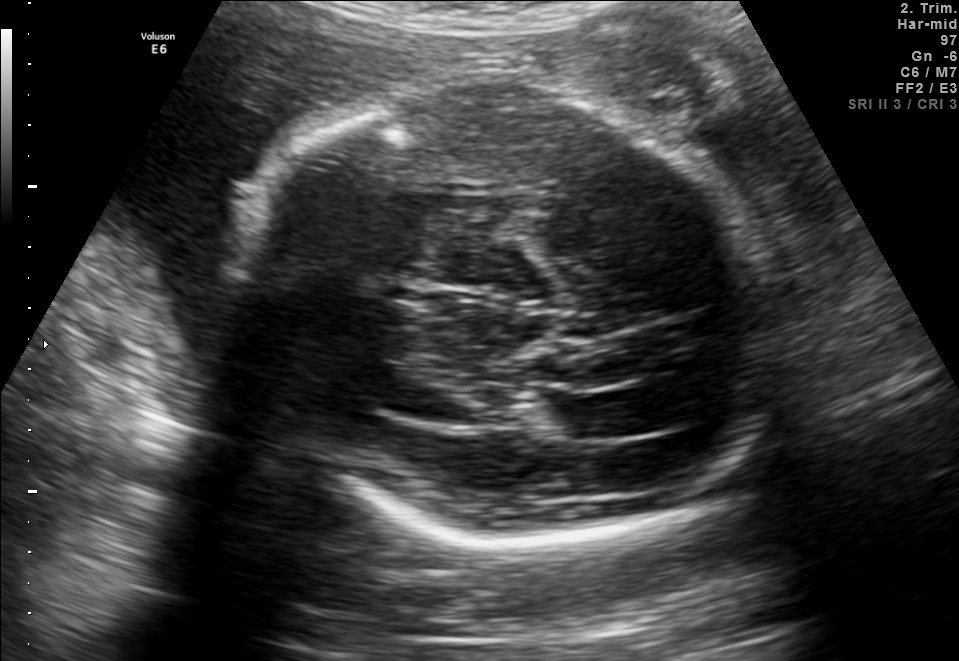
Fetal brain, trans-thalamic plane. Where is the fetal head?

Head bounding box: [221,83,786,546]